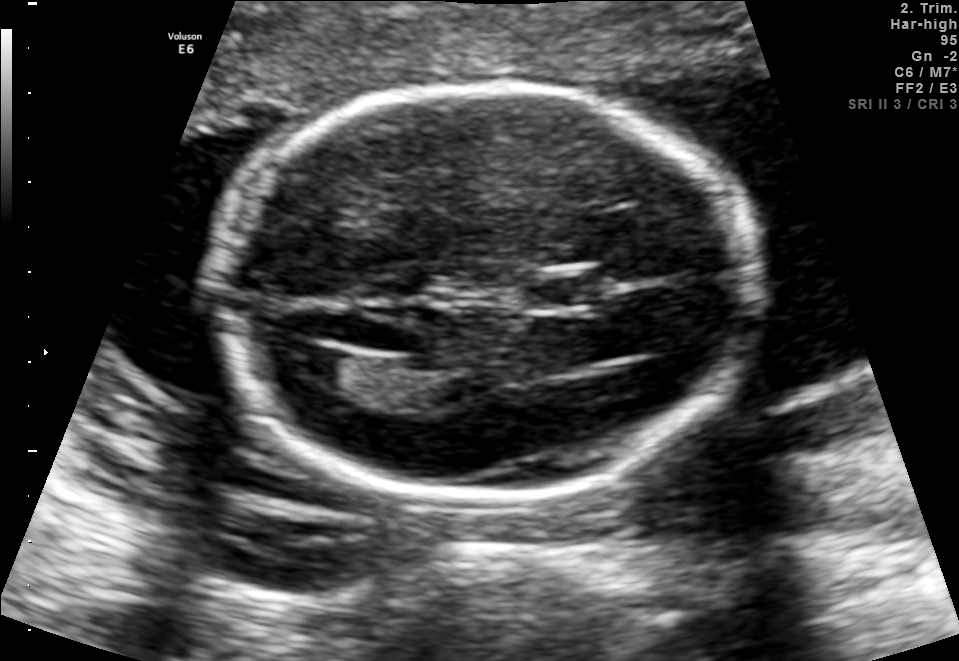
Fetal brain, trans-ventricular plane. Give [x1,y1,x2,y2] bounding boxes for each visible structure among: fetal head, CSP, LV.

Head: [210,79,769,514]
CSP: [521,274,621,309]
Lateral ventricle: [276,341,358,391]